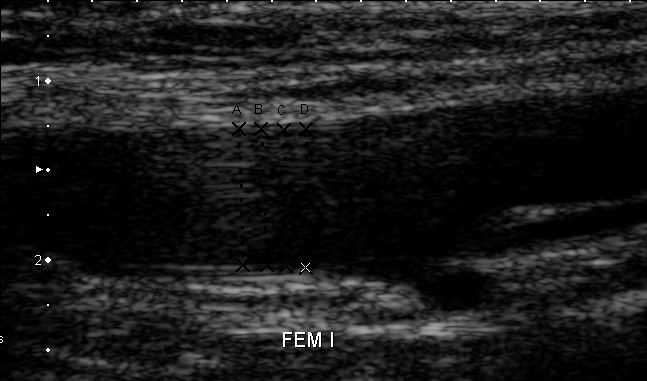
This is a 2D ultrasound frame. Does it show fetal abdomen, fetal brain, fetal femur, fetal thorax, maternal cervix, or other? If it's fetal brain and one of the three standard brain planes (trans-thalamic, trans-cerebellum, trans-ventricular), name which.

Other